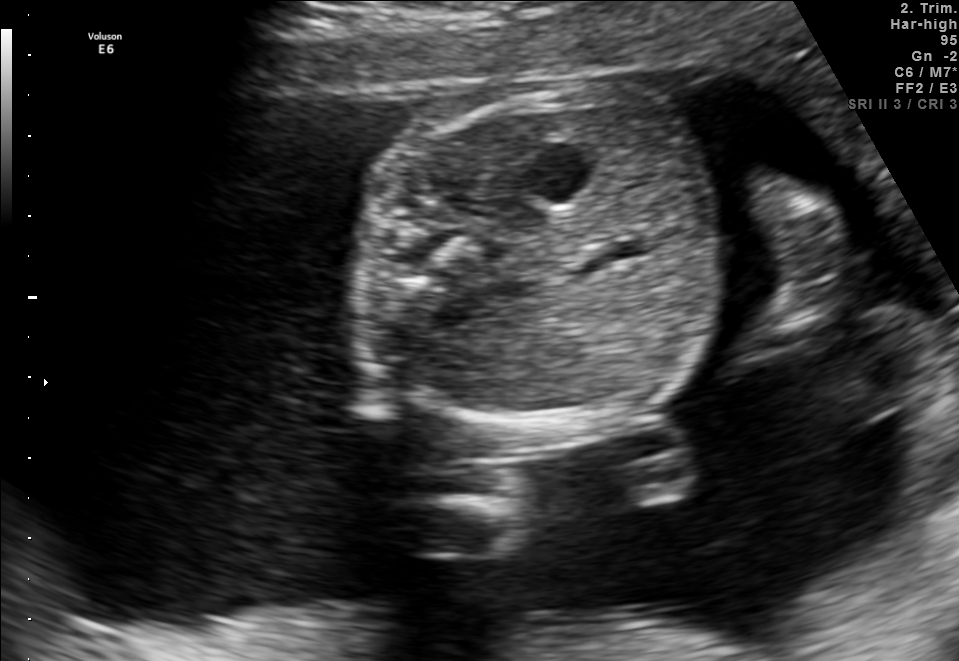
Which standard ultrasound plane is shown: fetal abdomen, fetal brain, fetal femur, fetal thorax, maternal cervix, or other? If it's fetal brain and one of the three standard brain planes (trans-thalamic, trans-cerebellum, trans-ventricular), name which.

Fetal abdomen